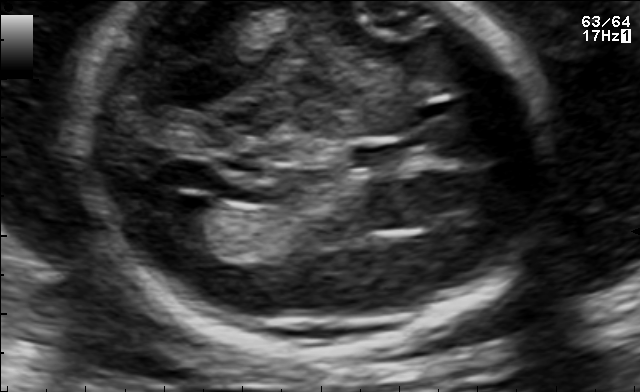
Fetal brain, trans-ventricular plane. Locate the lateral ventricle.

Lateral ventricle: [142,187,214,242]